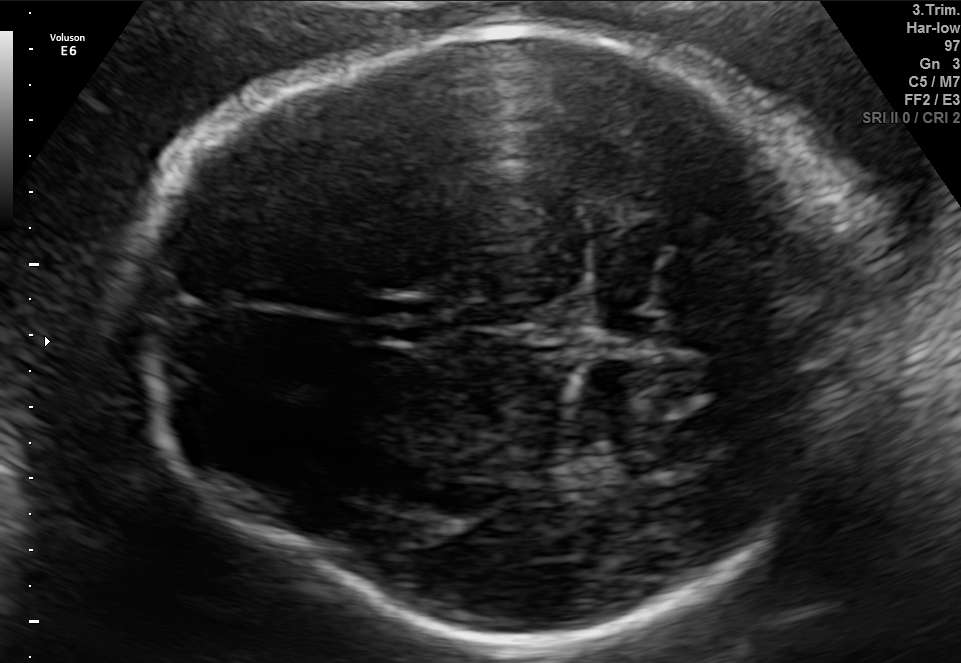
Fetal brain, trans-thalamic plane. Give [x1,y1,x2,y2] bounding boxes for each visible structure among: fetal head, CSP, LV.

Head: [122,26,903,645]